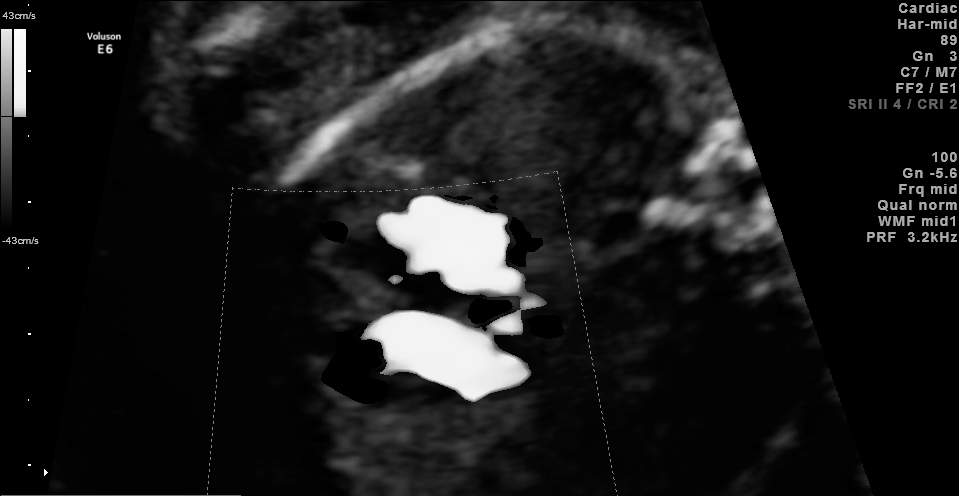
Classify this ultrasound image as one of these — fetal abdomen, fetal brain, fetal femur, fetal thorax, maternal cervix, or other. If it's fetal brain and one of the three standard brain planes (trans-thalamic, trans-cerebellum, trans-ventricular), name which.

Other